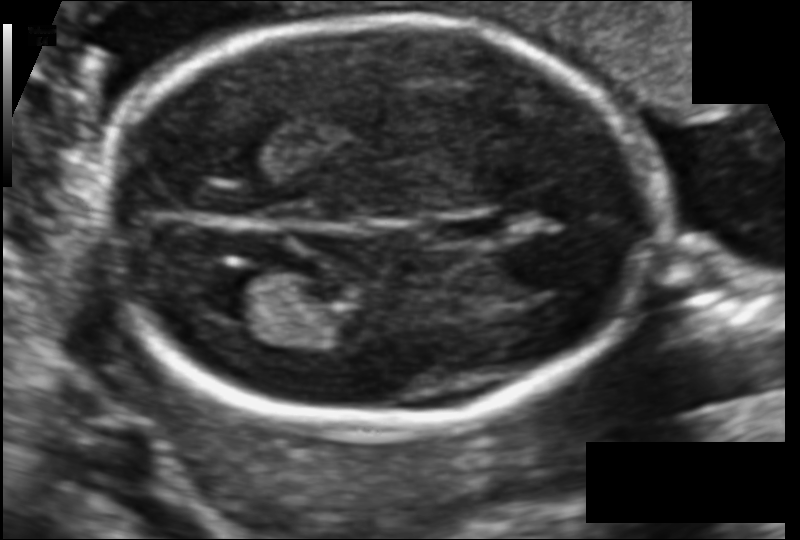
In this fetal head ultrasound, give the bounding box of the cavum septum pellucidum. Image width: 84.6 mm.

[426,209,507,247]